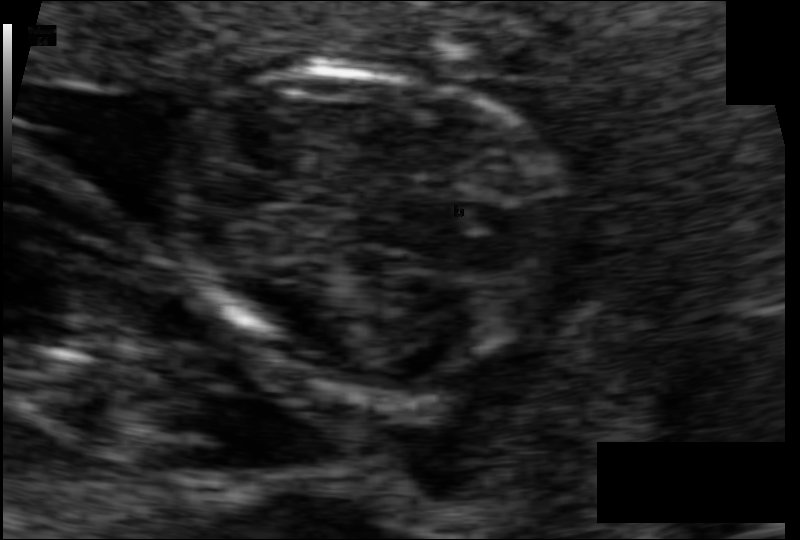
Fetal head ultrasound. Image width: 48.5 mm. Locate the fetal head and, if visible, the cavum septum pellucidum (CSP) and lateral ventricle (LV). Give bounding boxes as [x1,y1,x2,y2].

Head: [166,64,567,373]